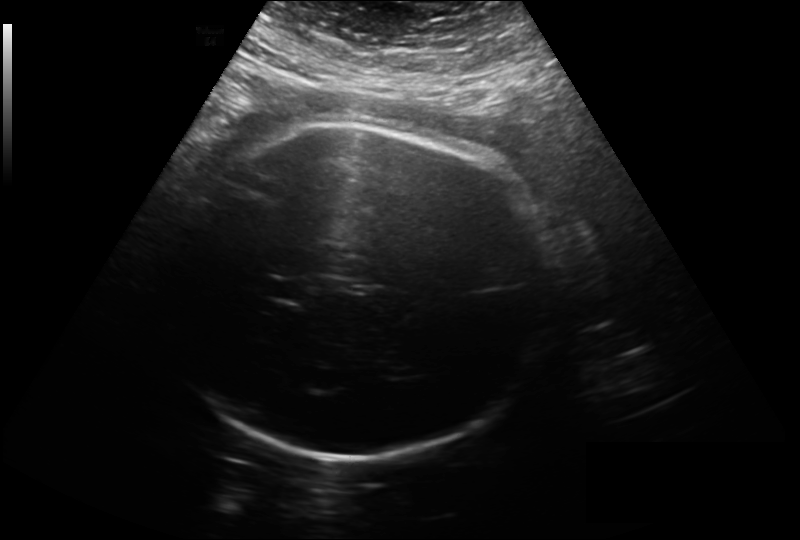
Estimate the fetal head circumference from this 2D ultrasound.

Head circumference: 307.7 mm (image width 208.8 mm).